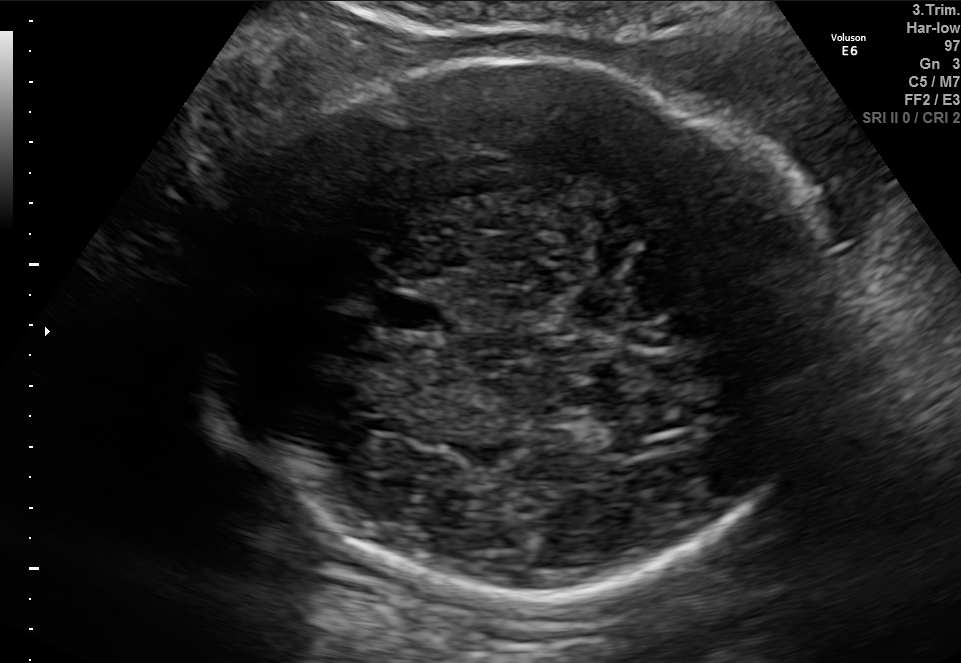
In this fetal brain, trans-thalamic plane, give the bounding box of the cavum septum pellucidum.

[376,292,453,332]